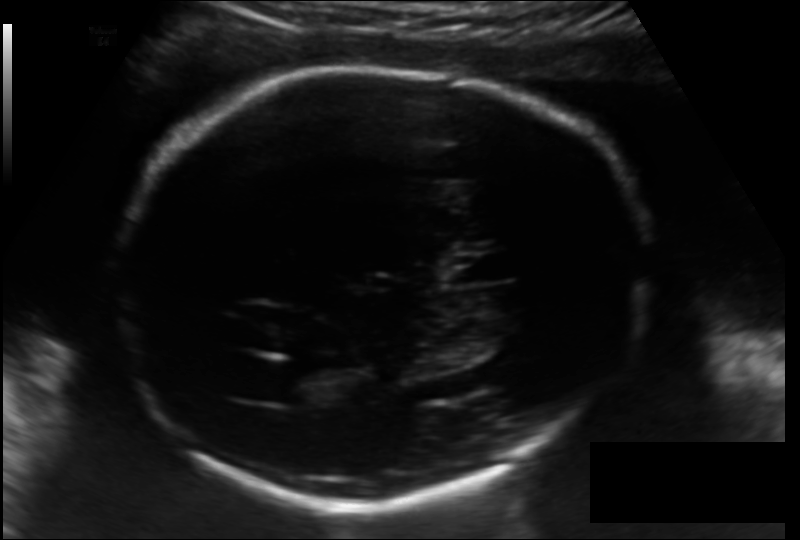
Fetal head ultrasound. Image width: 125.8 mm. Locate the fetal head and, if visible, the cavum septum pellucidum (CSP) and lateral ventricle (LV). Give bounding boxes as [x1,y1,x2,y2].

Head: [113,64,648,504]